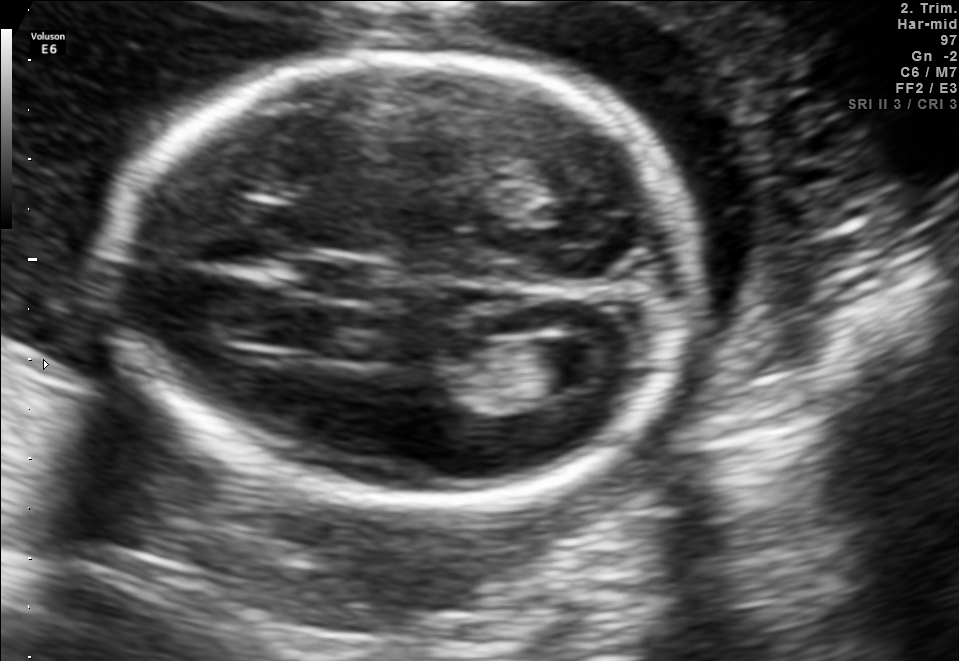
In this fetal brain, trans-ventricular plane, give the bounding box of the lateral ventricle.

[538,334,619,389]